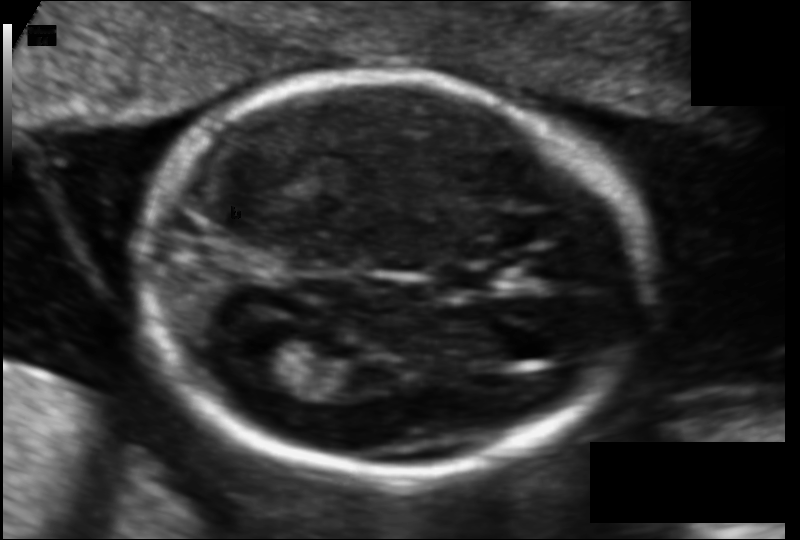
What is the fetal head circumference? Image width is 83.2 mm.

150.5 mm